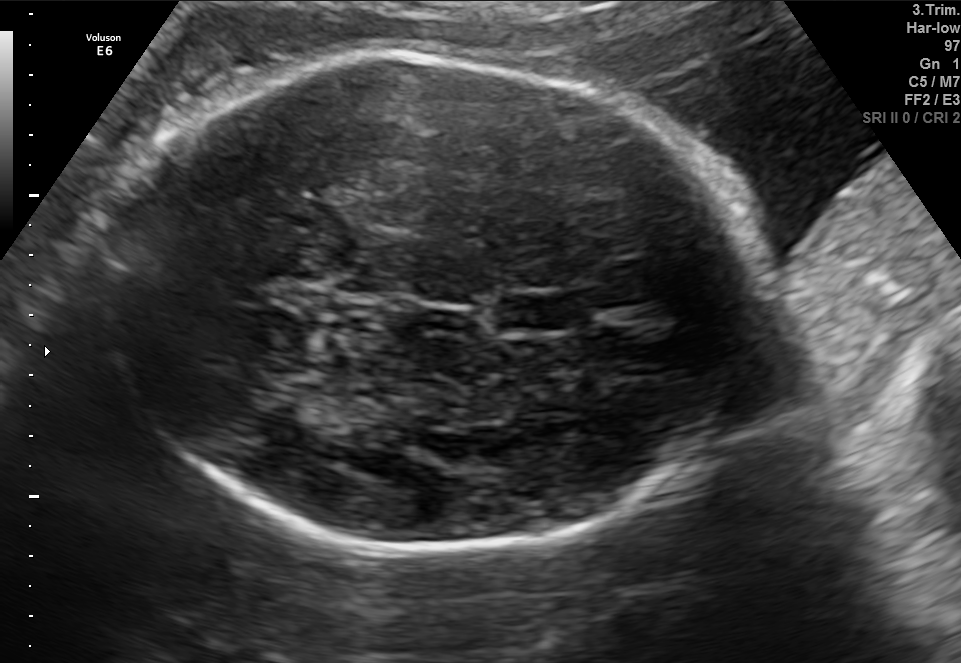
In this fetal brain, trans-thalamic plane, give the bounding box of the fetal head.

[93,53,762,550]